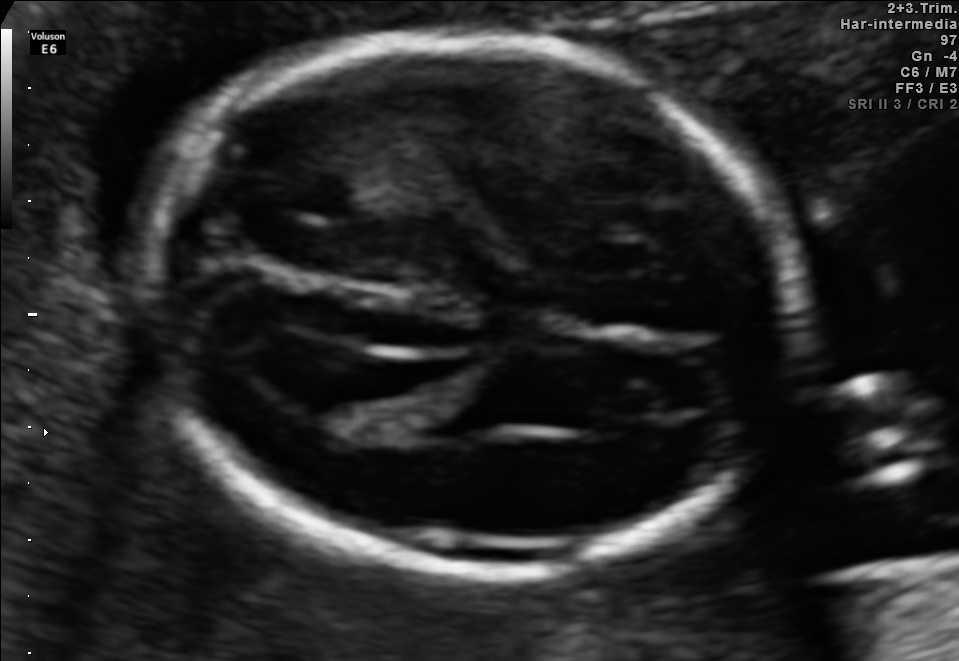
Fetal brain, trans-ventricular plane. Locate the fetal head and, if visible, the cavum septum pellucidum (CSP) and lateral ventricle (LV). Give bounding boxes as [x1,y1,x2,y2].

Head: [134,27,821,590]